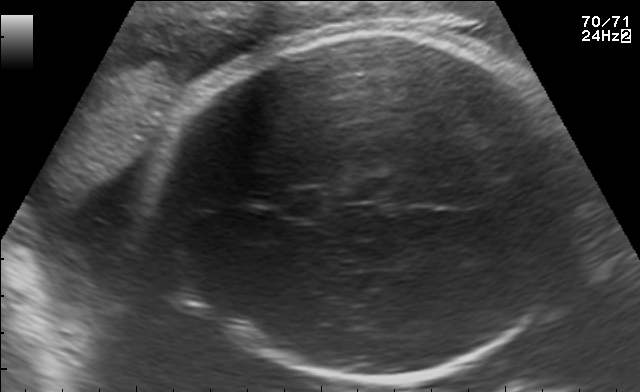
In this fetal brain, trans-thalamic plane, give bounding boxes for the head outline, cavum septum pellucidum (CSP), and lateral ventricle (LV), where visible.

Head: [153,30,588,375]
CSP: [275,188,325,219]